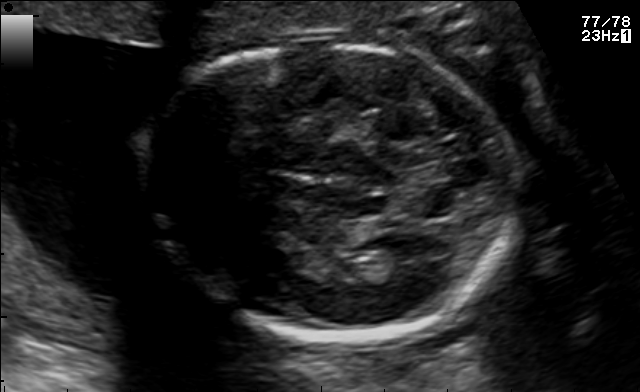
Fetal brain, trans-thalamic plane. Locate the fetal head.

Head: [153,37,517,337]